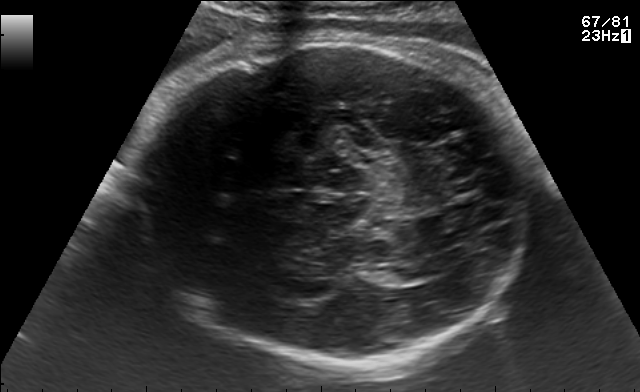
Fetal brain, trans-thalamic plane. Give [x1,y1,x2,y2] bounding boxes for each visible structure among: fetal head, CSP, LV.

Head: [129,37,531,369]
Lateral ventricle: [368,264,425,286]